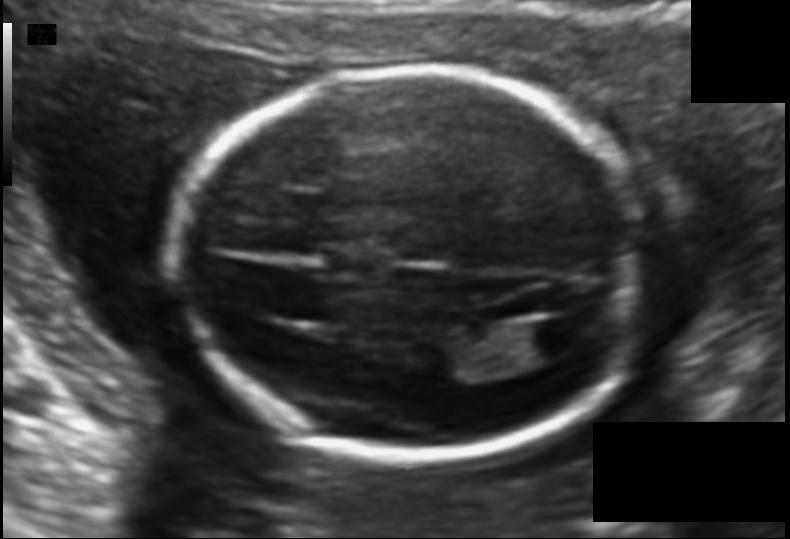
Fetal head ultrasound. Image width: 95.9 mm. Locate the lateral ventricle.

Lateral ventricle: [508,308,595,369]